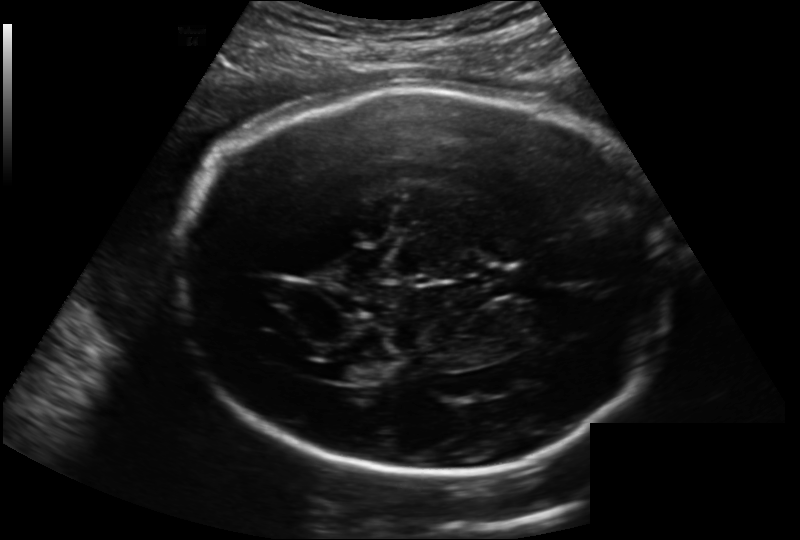
Fetal head ultrasound. Image width: 161.8 mm. Where is the lateral ventricle?

Lateral ventricle bounding box: [332,360,377,382]